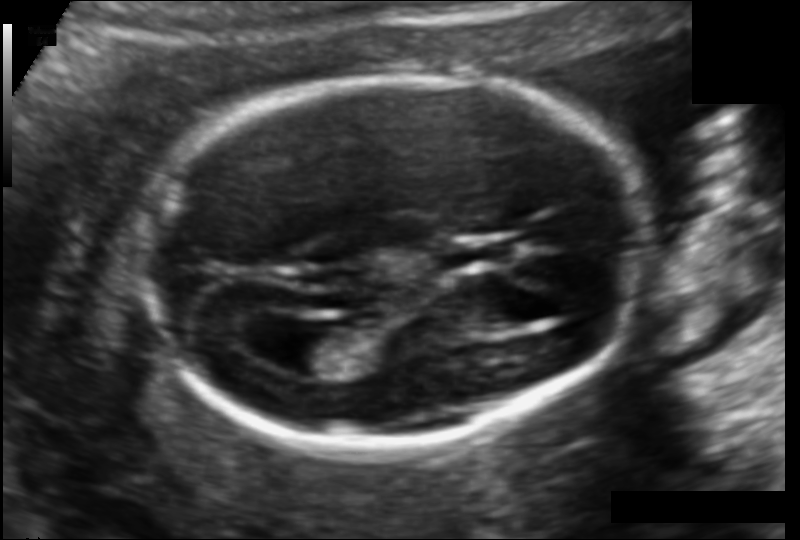
Measure the fetal head circumference shown in this ultrasound image. Image width: 91.5 mm.

Head circumference: 162.1 mm.